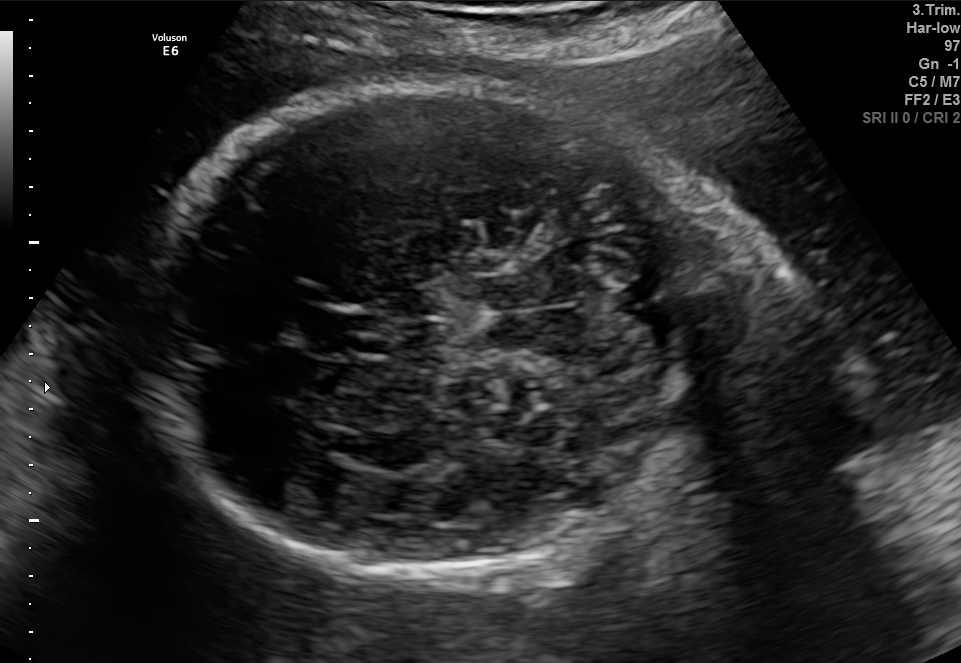
Fetal brain, trans-cerebellum plane. Give [x1,y1,x2,y2] bounding boxes for each visible structure among: fetal head, CSP, LV.

Head: [146,81,723,578]
CSP: [306,307,382,361]